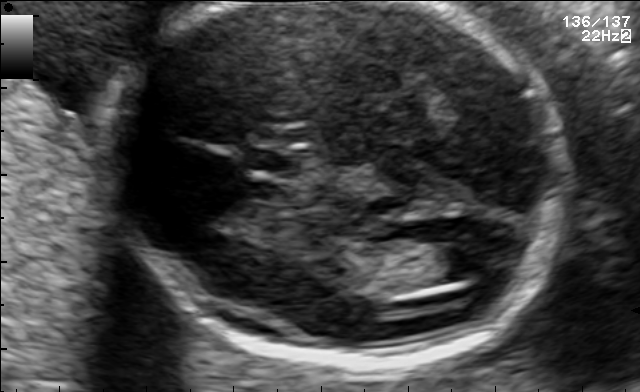
In this fetal brain, trans-ventricular plane, give the bounding box of the lateral ventricle.

[428,238,504,286]